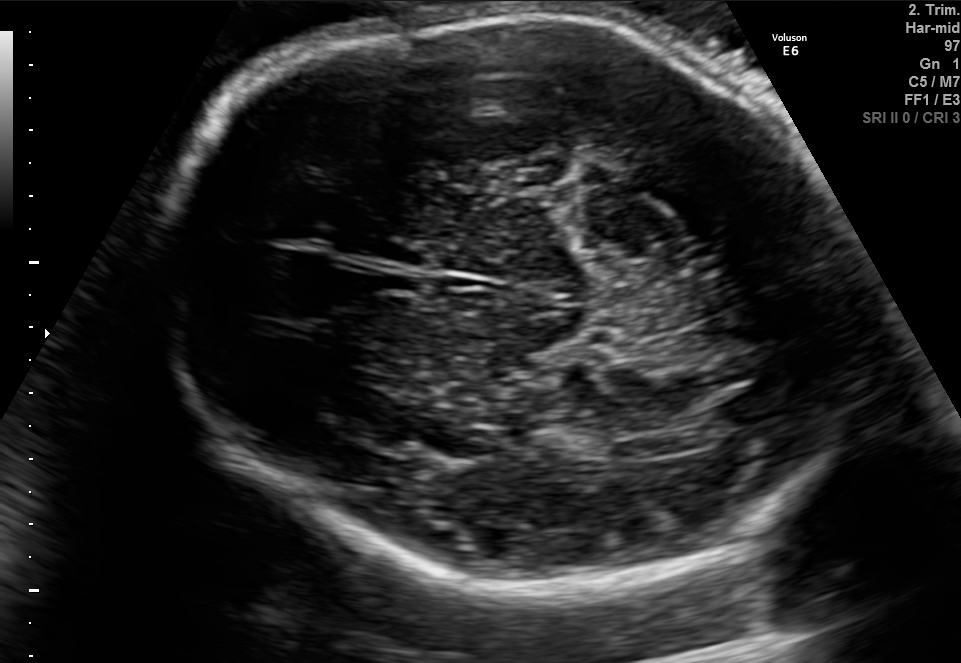
Classify this ultrasound image as one of these — fetal abdomen, fetal brain, fetal femur, fetal thorax, maternal cervix, or other. If it's fetal brain and one of the three standard brain planes (trans-thalamic, trans-cerebellum, trans-ventricular), name which.

Fetal brain (trans-thalamic plane)